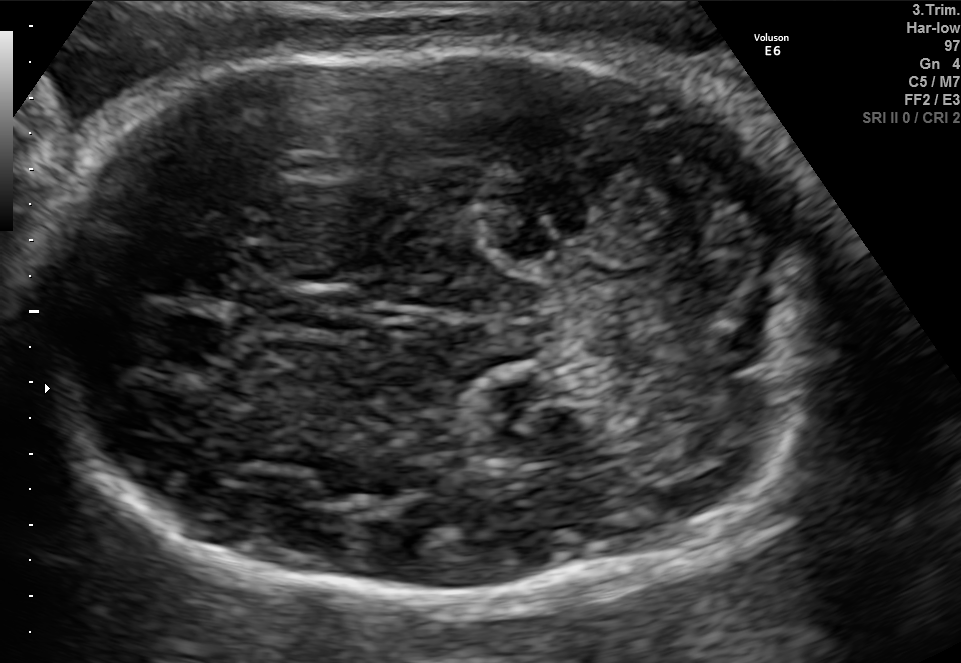
This is a 2D ultrasound frame. Does it show fetal abdomen, fetal brain, fetal femur, fetal thorax, maternal cervix, or other? If it's fetal brain and one of the three standard brain planes (trans-thalamic, trans-cerebellum, trans-ventricular), name which.

Fetal brain (trans-cerebellum plane)